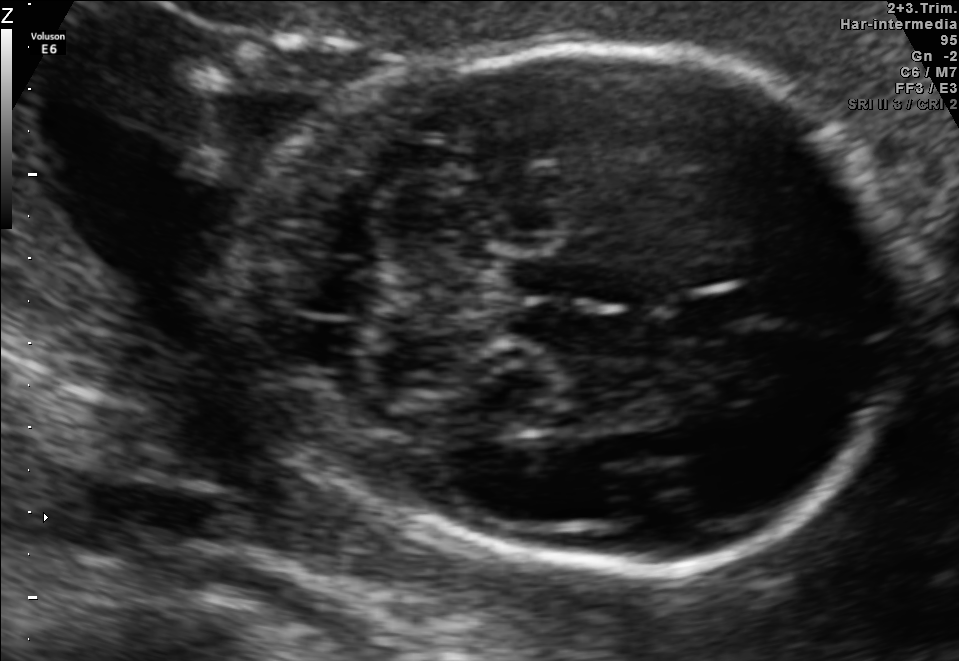
Fetal brain, trans-cerebellum plane. Locate the fetal head and, if visible, the cavum septum pellucidum (CSP) and lateral ventricle (LV). Give bounding boxes as [x1,y1,x2,y2].

Head: [234,46,913,569]
CSP: [667,279,763,342]